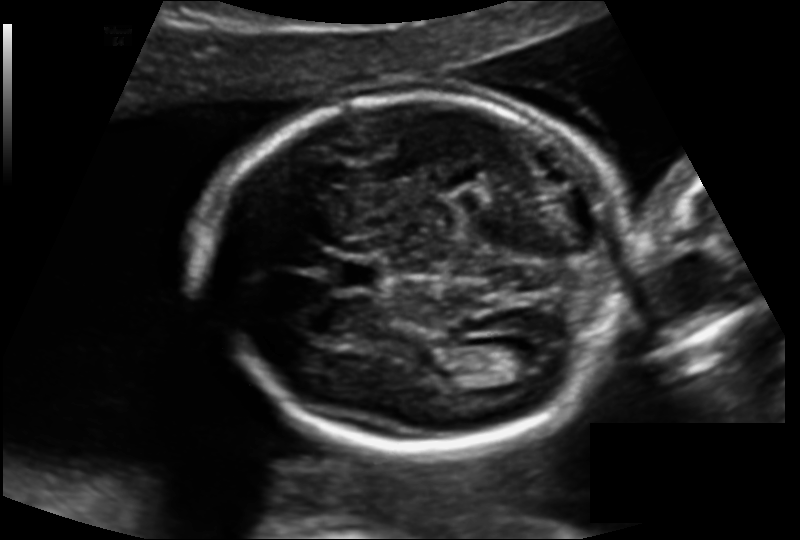
In this fetal head ultrasound, give the bounding box of the fetal head. Image width: 110.2 mm.

[203,95,626,450]